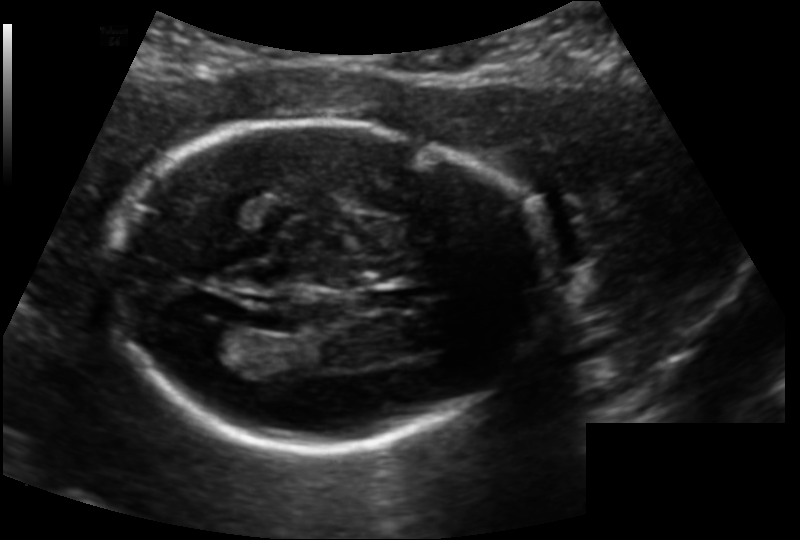
In this fetal head ultrasound, give the bounding box of the fetal head. Image width: 111.5 mm.

[108,120,545,449]